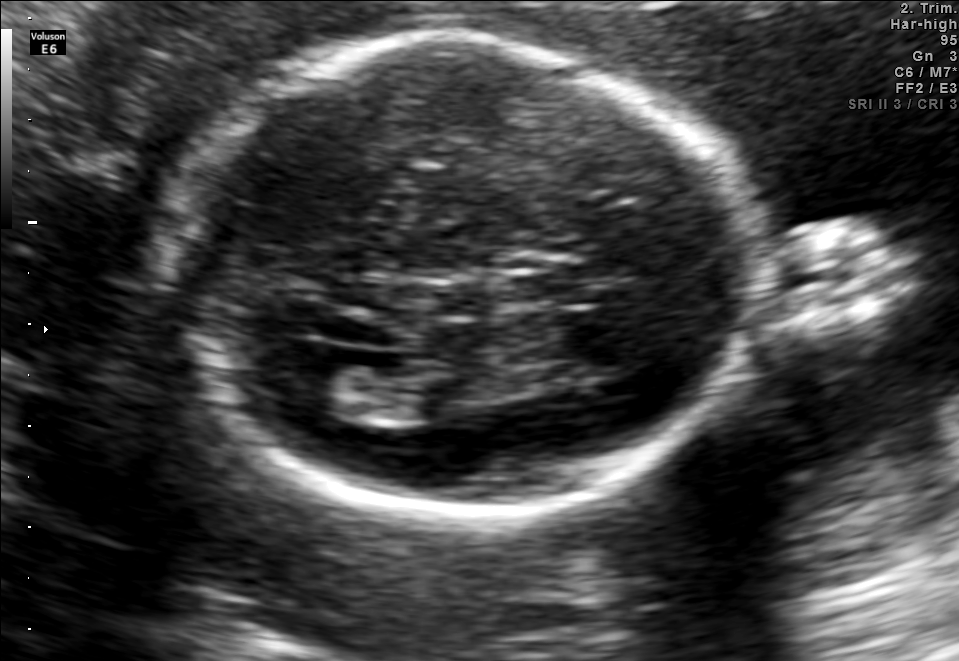
Fetal brain, trans-ventricular plane. Where is the lateral ventricle?

Lateral ventricle bounding box: [256,341,362,417]